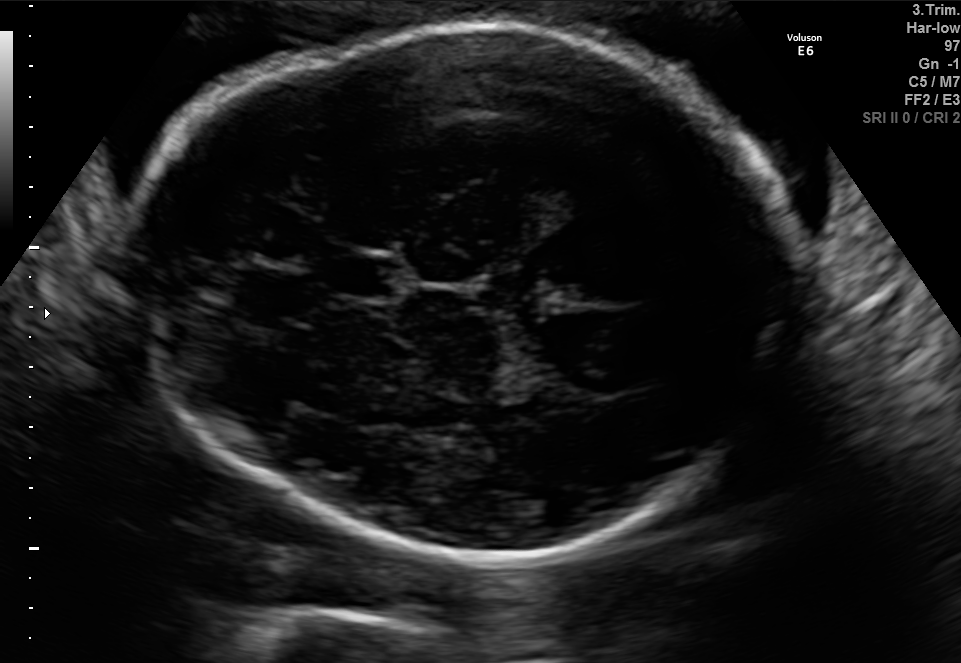
In this fetal brain, trans-thalamic plane, give bounding boxes for the head outline, cavum septum pellucidum (CSP), and lateral ventricle (LV), where visible.

Head: [121,24,800,561]
CSP: [335,253,399,299]